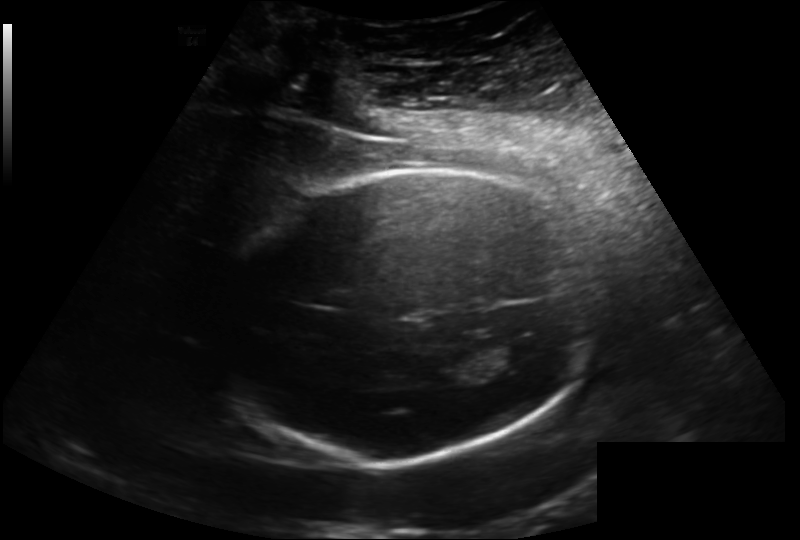
Measure the fetal head circumference shown in this ultrasound image. Image width: 161.6 mm.

Head circumference: 220.9 mm.